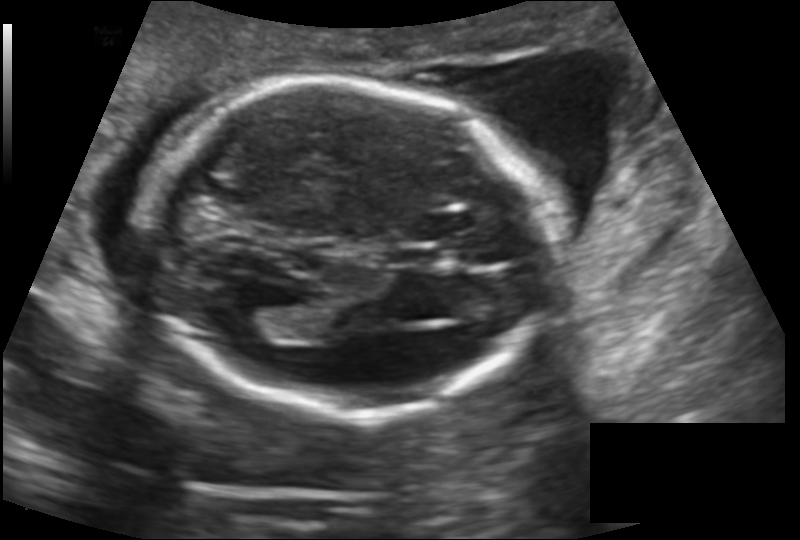
Fetal head ultrasound. Image width: 116.4 mm. Where is the lateral ventricle?

Lateral ventricle bounding box: [229,306,285,340]